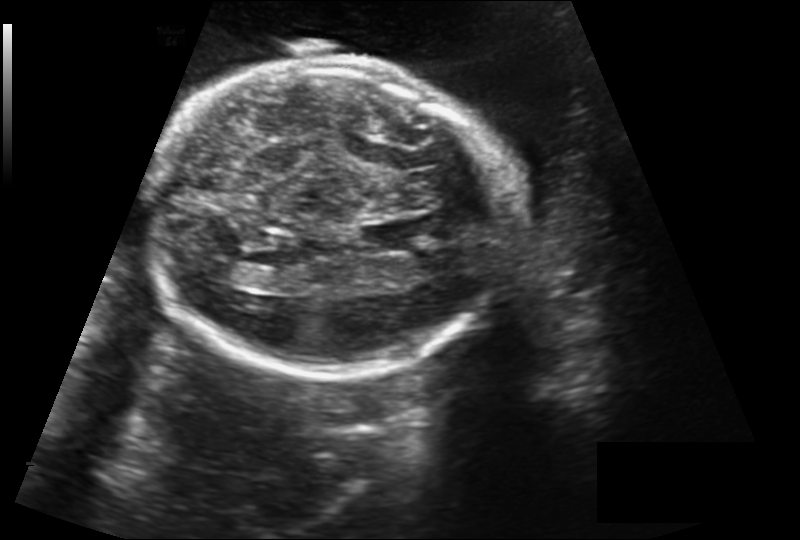
Fetal head ultrasound. Image width: 169.6 mm. Give [x1,y1,x2,y2] bounding boxes for each visible structure among: fetal head, CSP, LV.

Head: [152,58,511,376]